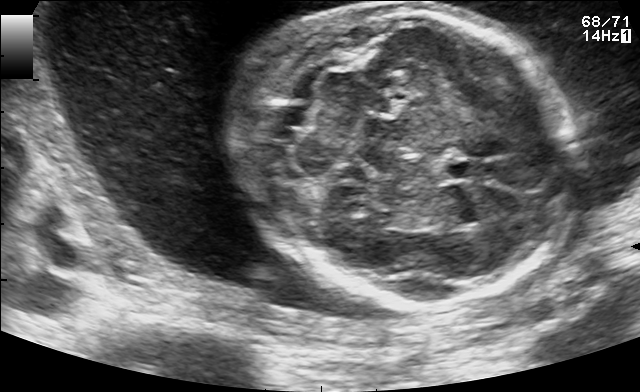
Fetal brain, trans-cerebellum plane. Where is the fetal head?

Head bounding box: [238,2,579,305]